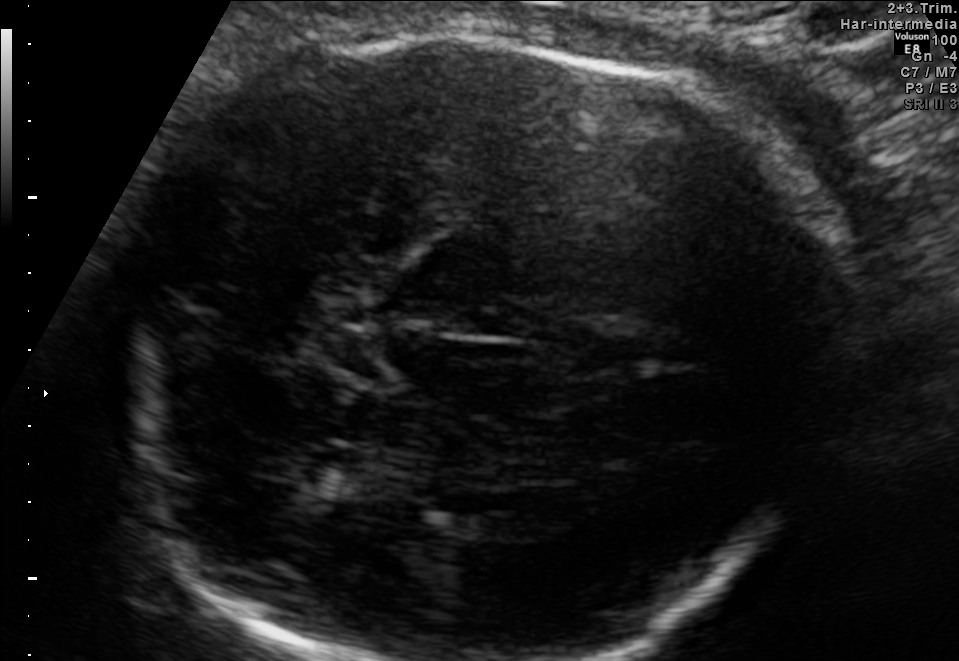
In this fetal brain, trans-thalamic plane, give the bounding box of the fetal head.

[131,22,800,660]